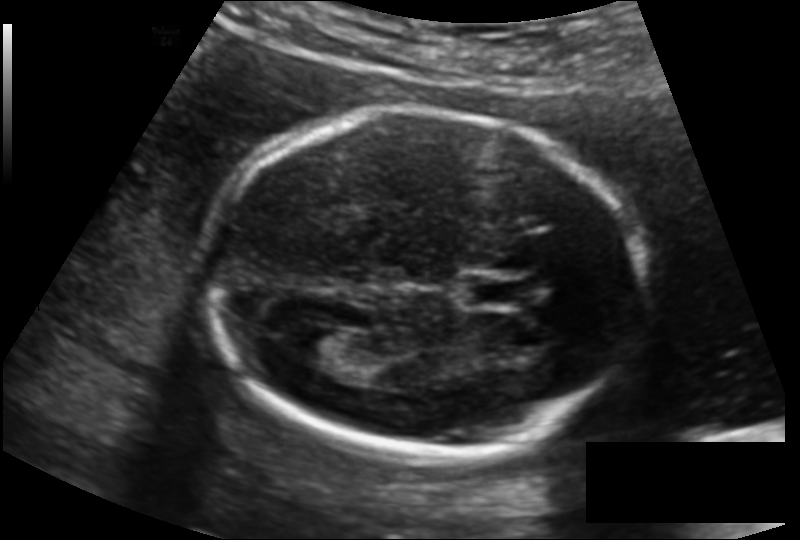
From this fetal ultrasound, estimate the head circumference (image width 107.6 mm).

Head circumference: 170.8 mm.